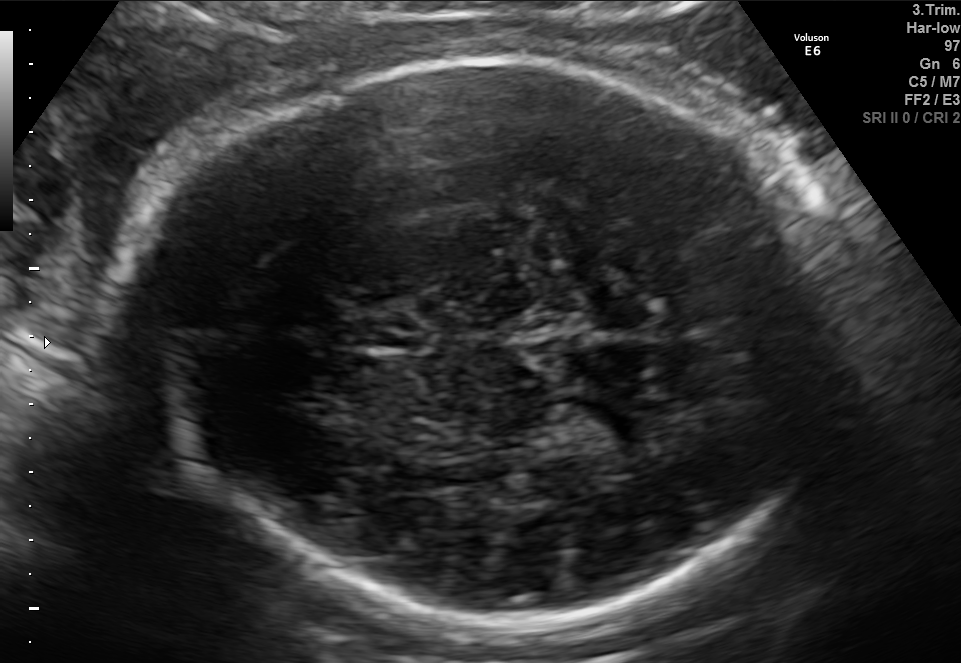
Which standard ultrasound plane is shown: fetal abdomen, fetal brain, fetal femur, fetal thorax, maternal cervix, or other? If it's fetal brain and one of the three standard brain planes (trans-thalamic, trans-cerebellum, trans-ventricular), name which.

Fetal brain (trans-thalamic plane)